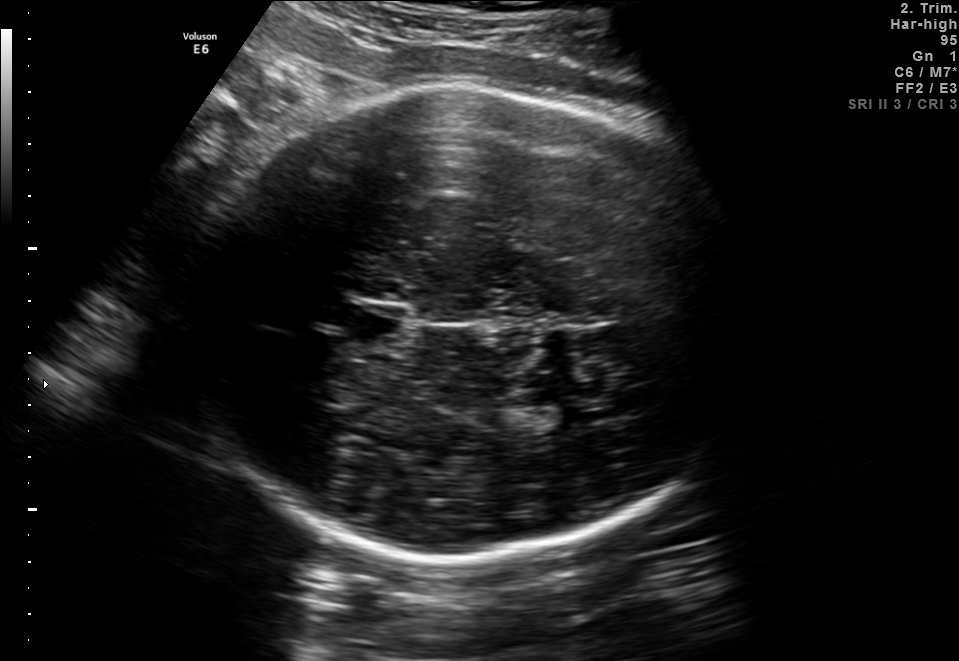
Which standard ultrasound plane is shown: fetal abdomen, fetal brain, fetal femur, fetal thorax, maternal cervix, or other? If it's fetal brain and one of the three standard brain planes (trans-thalamic, trans-cerebellum, trans-ventricular), name which.

Fetal brain (trans-thalamic plane)